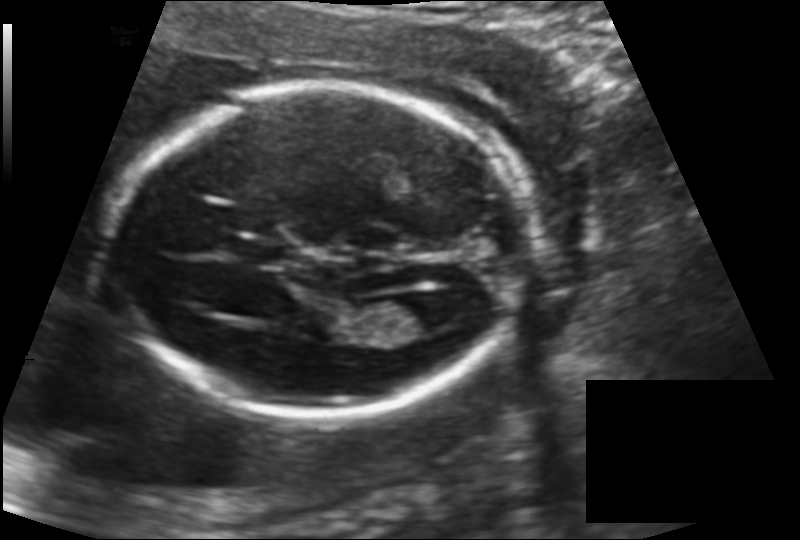
Fetal head ultrasound. Image width: 113.5 mm. Where is the cavum septum pellucidum?

CSP bounding box: [230,234,288,269]